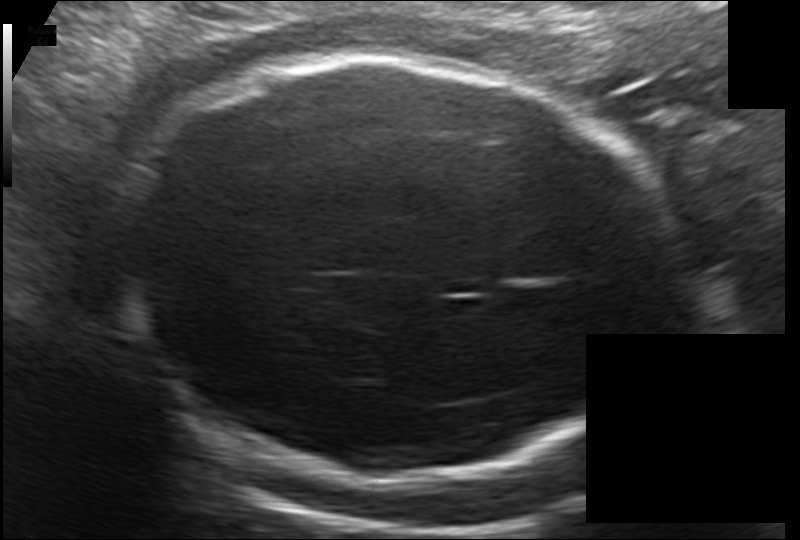
What is the fetal head circumference? Image width is 138.0 mm.

272.7 mm